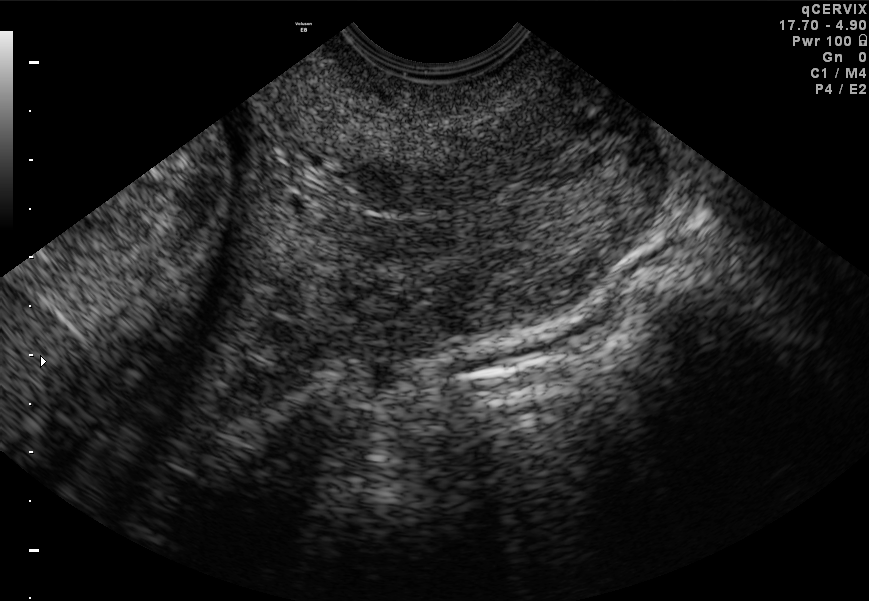
Identify the standard plane in this ultrasound image: fetal abdomen, fetal brain, fetal femur, fetal thorax, maternal cervix, or other. If it's fetal brain and one of the three standard brain planes (trans-thalamic, trans-cerebellum, trans-ventricular), name which.

Maternal cervix